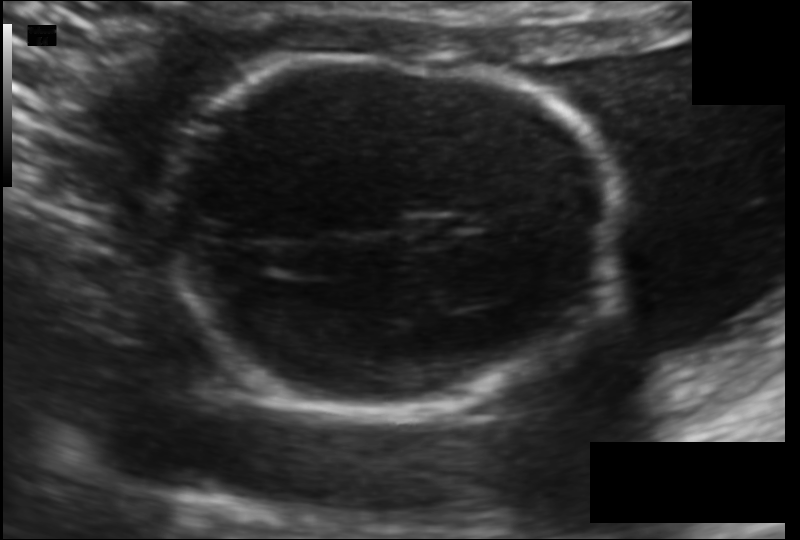
From this fetal ultrasound, estimate the head circumference (image width 91.8 mm).

Head circumference: 150.4 mm.